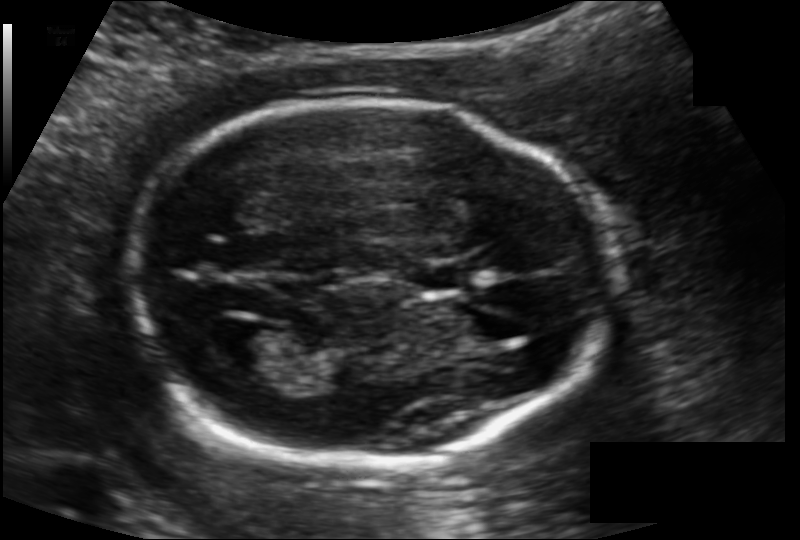
From this fetal ultrasound, estimate the head circumference (image width 96.5 mm).

Head circumference: 164.1 mm.